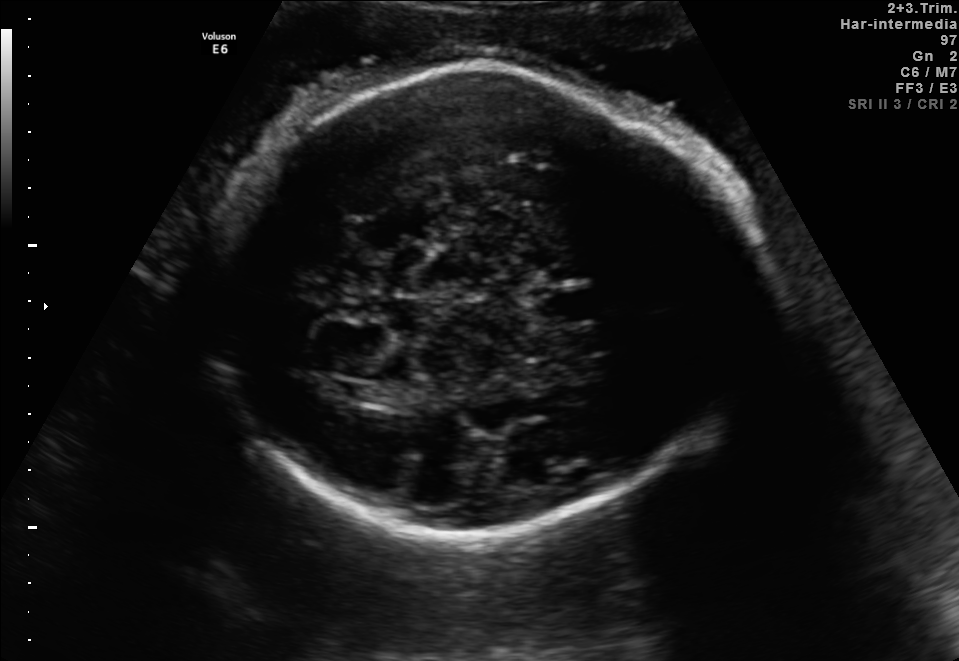
In this fetal brain, trans-thalamic plane, give bounding boxes for the head outline, cavum septum pellucidum (CSP), and lateral ventricle (LV), where visible.

Head: [207,65,764,534]
CSP: [532,284,604,326]
Lateral ventricle: [331,378,403,409]